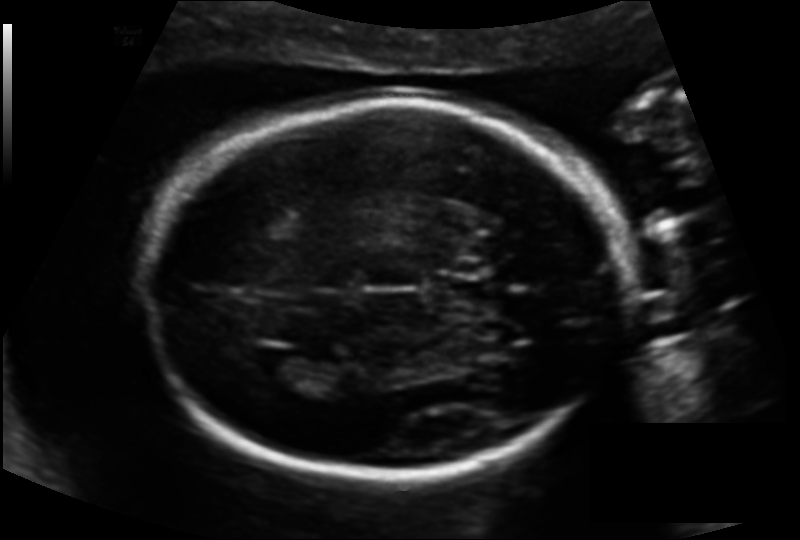
Fetal head ultrasound. Image width: 107.7 mm. Locate the fetal head.

Head: [143,101,631,476]